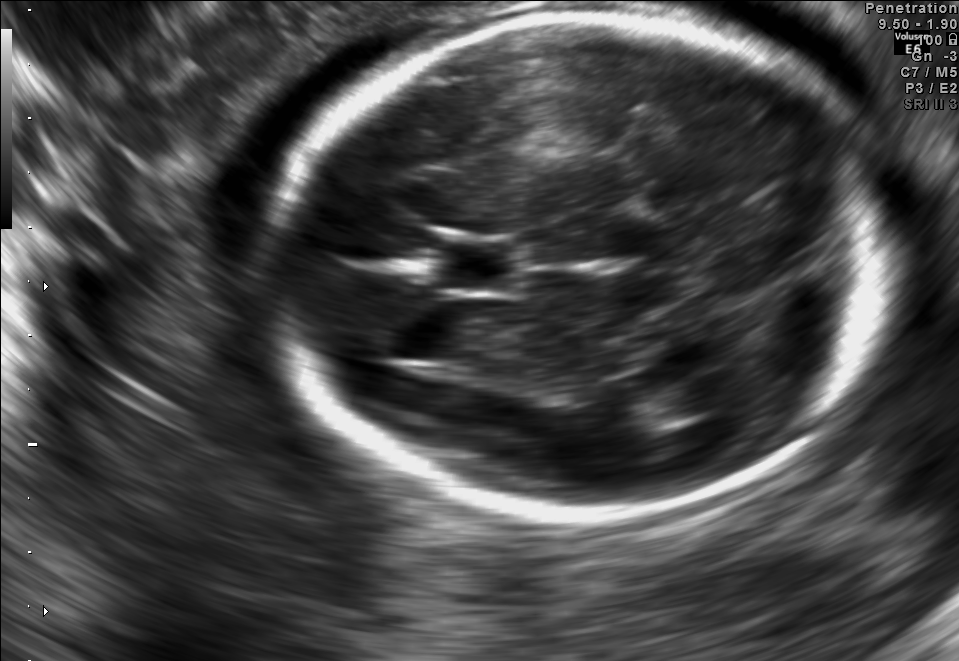
Fetal brain, trans-thalamic plane. Locate the cavum septum pellucidum.

CSP: [440,244,514,287]